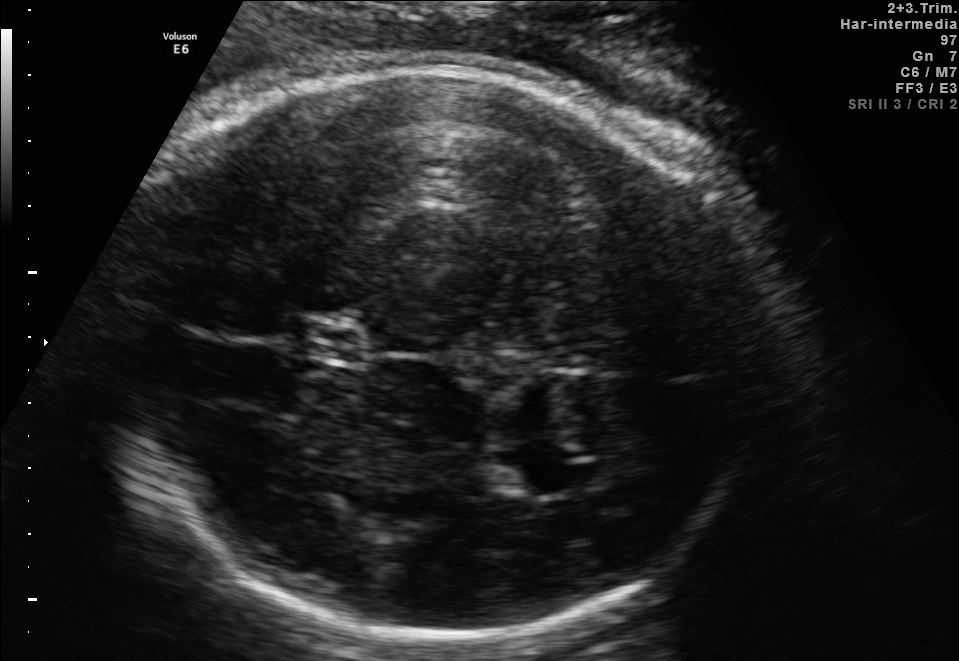
In this fetal brain, trans-thalamic plane, give the bounding box of the fetal head.

[96,67,769,634]